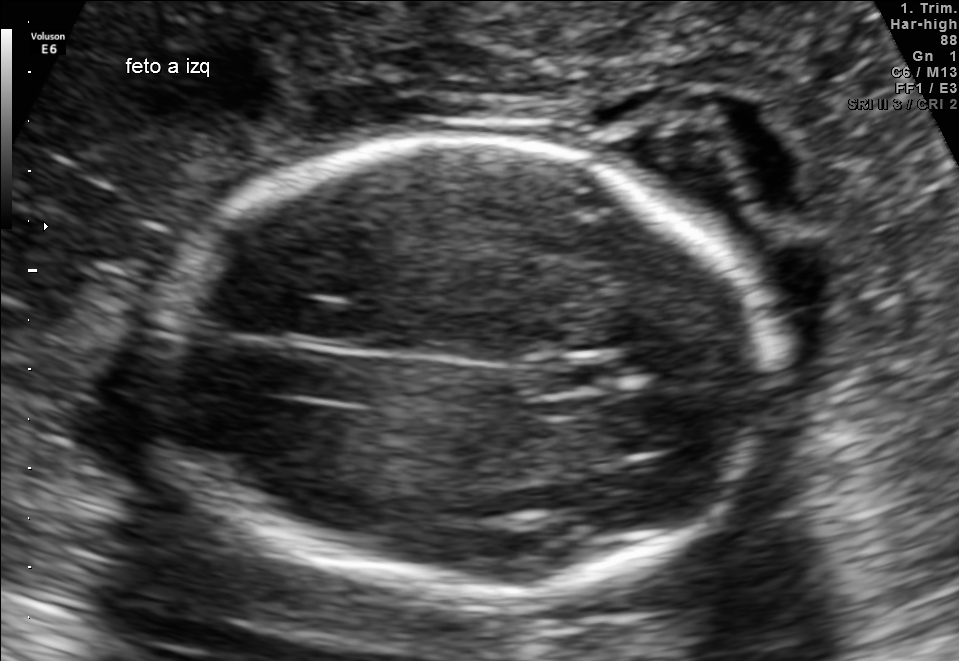
Fetal brain, trans-thalamic plane. Where is the cavum septum pellucidum?

CSP bounding box: [540,355,616,394]